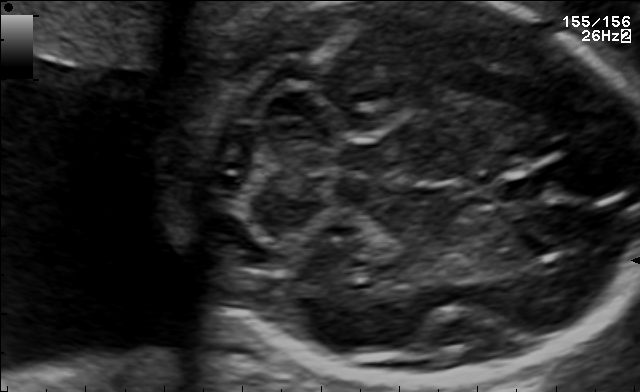
Classify this ultrasound image as one of these — fetal abdomen, fetal brain, fetal femur, fetal thorax, maternal cervix, or other. If it's fetal brain and one of the three standard brain planes (trans-thalamic, trans-cerebellum, trans-ventricular), name which.

Fetal brain (trans-cerebellum plane)